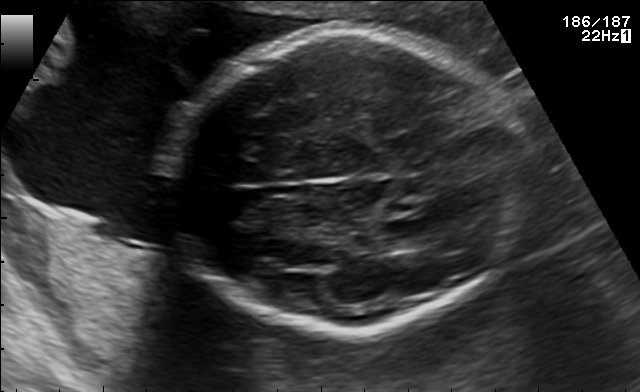
In this fetal brain, trans-thalamic plane, give the bounding box of the fetal head.

[166,30,525,331]